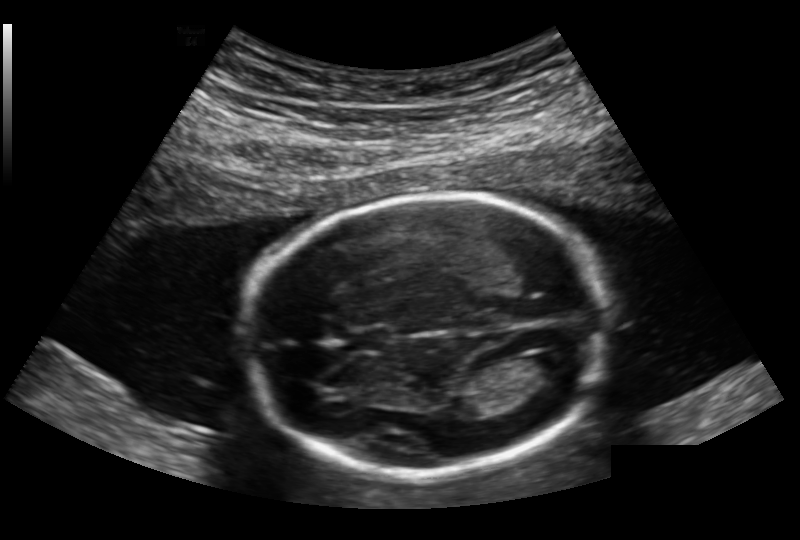
Fetal head ultrasound. Image width: 134.4 mm. Locate the cavum septum pellucidum.

CSP: [349,326,394,354]